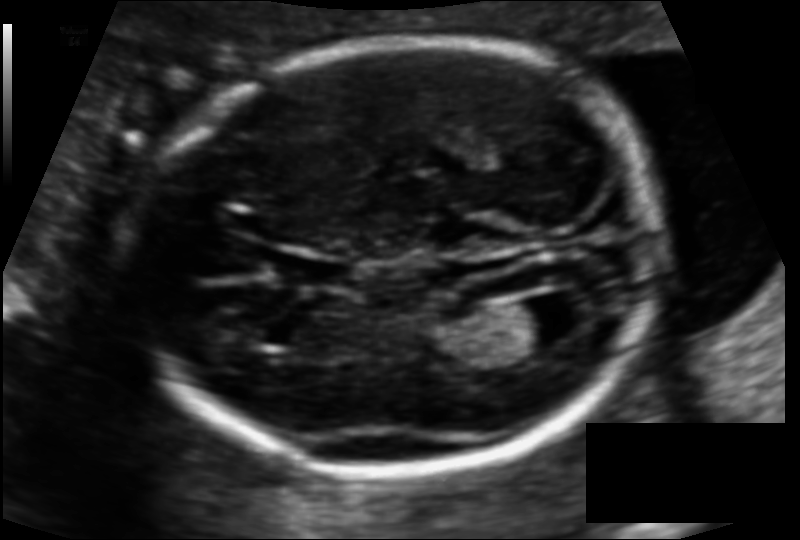
Fetal head ultrasound. Image width: 88.1 mm. Locate the cavum septum pellucidum.

CSP: [284,253,353,292]